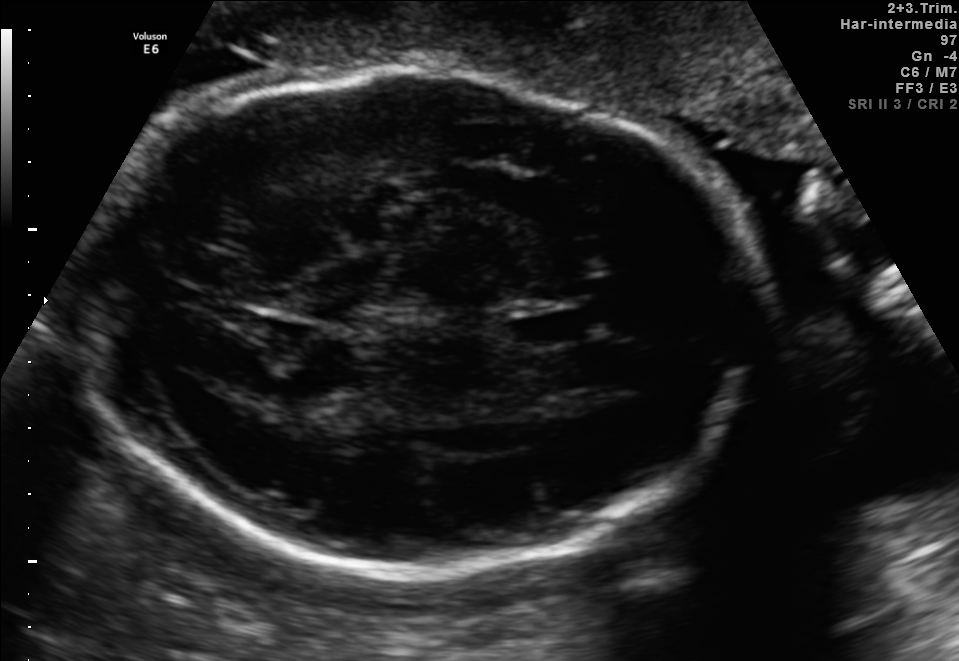
In this fetal brain, trans-thalamic plane, give the bounding box of the cavum septum pellucidum.

[508,307,588,353]